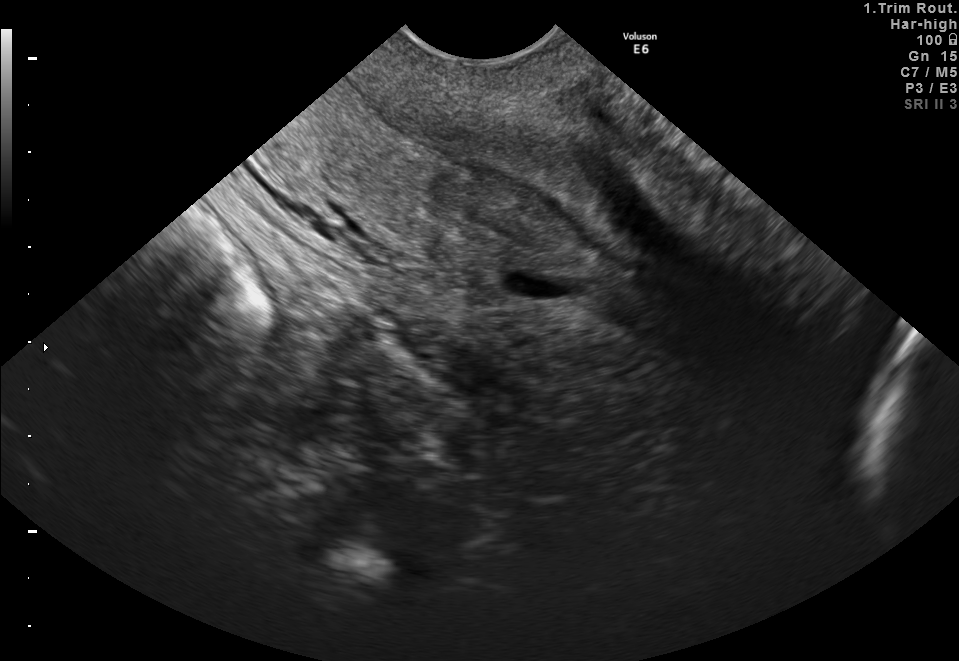
Which standard ultrasound plane is shown: fetal abdomen, fetal brain, fetal femur, fetal thorax, maternal cervix, or other? If it's fetal brain and one of the three standard brain planes (trans-thalamic, trans-cerebellum, trans-ventricular), name which.

Maternal cervix